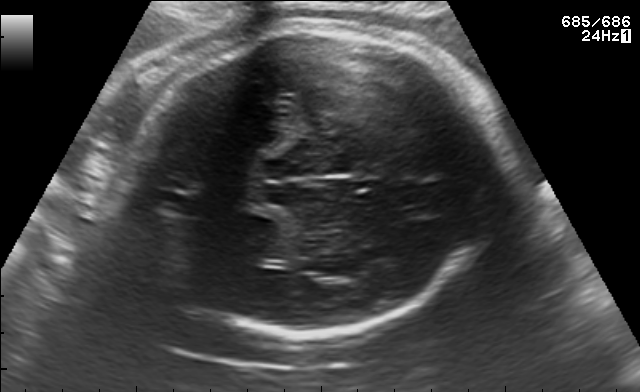
Fetal brain, trans-thalamic plane. Locate the fetal head and, if visible, the cavum septum pellucidum (CSP) and lateral ventricle (LV). Give bounding boxes as [x1,y1,x2,y2].

Head: [128,24,501,334]